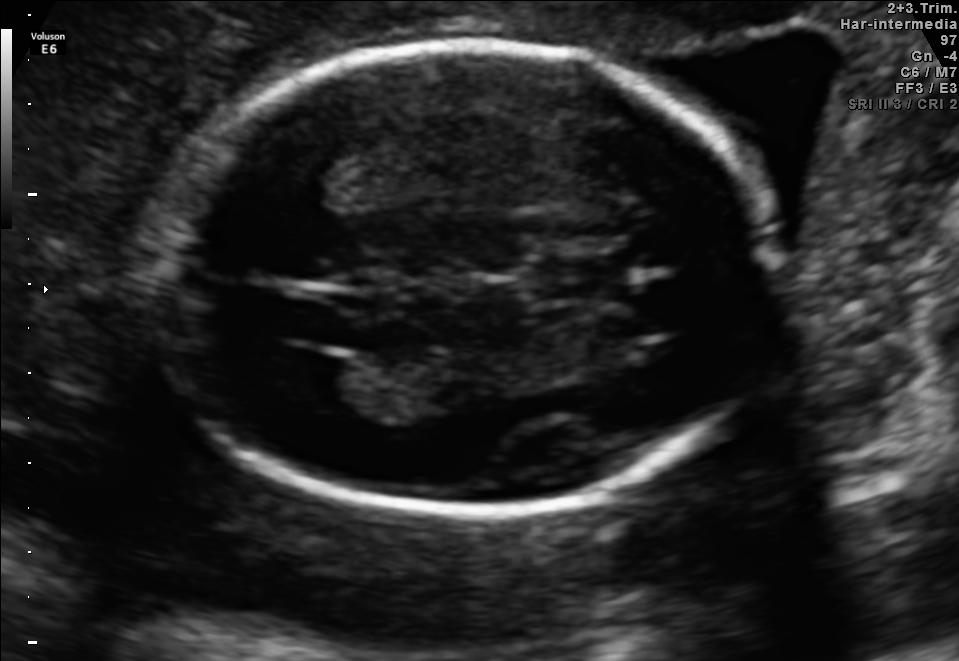
In this fetal brain, trans-ventricular plane, give bounding boxes for the head outline, cavum septum pellucidum (CSP), and lateral ventricle (LV), where visible.

Head: [144,37,797,520]
CSP: [541,259,624,298]
Lateral ventricle: [276,350,351,401]